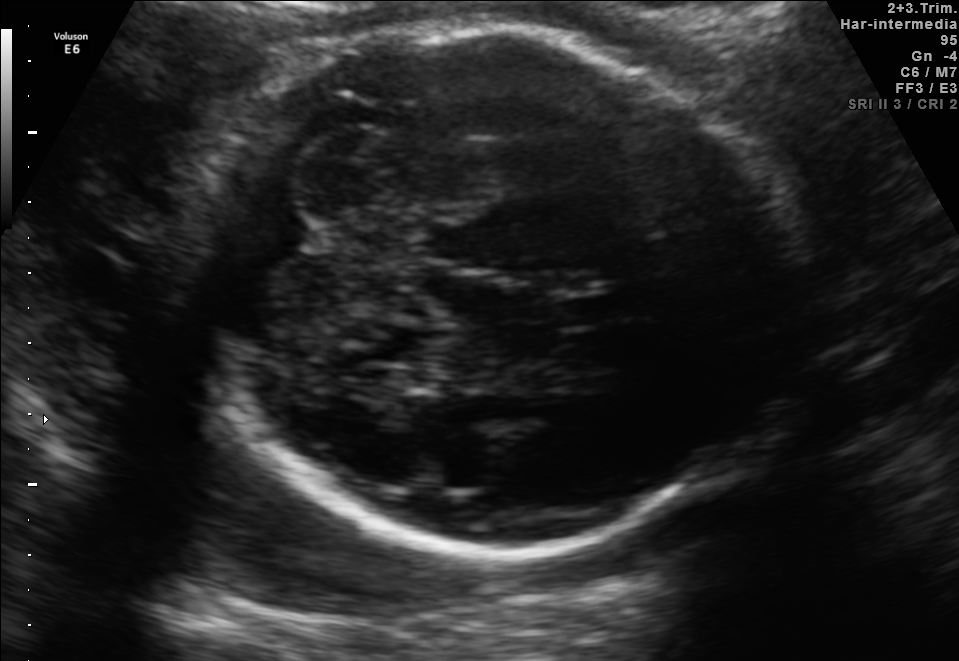
Identify the standard plane in this ultrasound image: fetal abdomen, fetal brain, fetal femur, fetal thorax, maternal cervix, or other. If it's fetal brain and one of the three standard brain planes (trans-thalamic, trans-cerebellum, trans-ventricular), name which.

Fetal brain (trans-cerebellum plane)